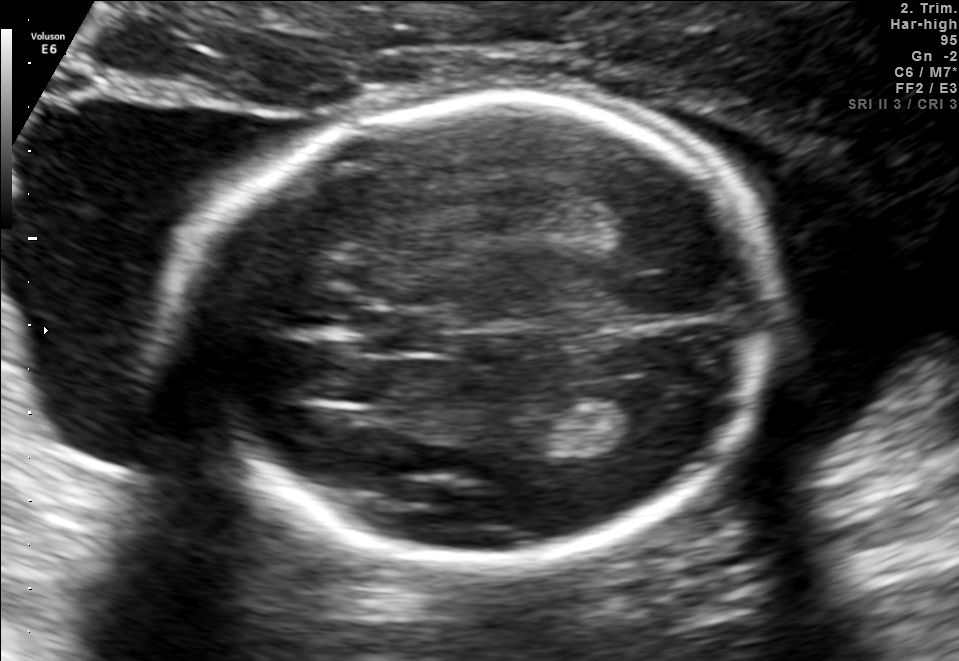
In this fetal brain, trans-thalamic plane, give the bounding box of the fetal head.

[186,97,777,554]